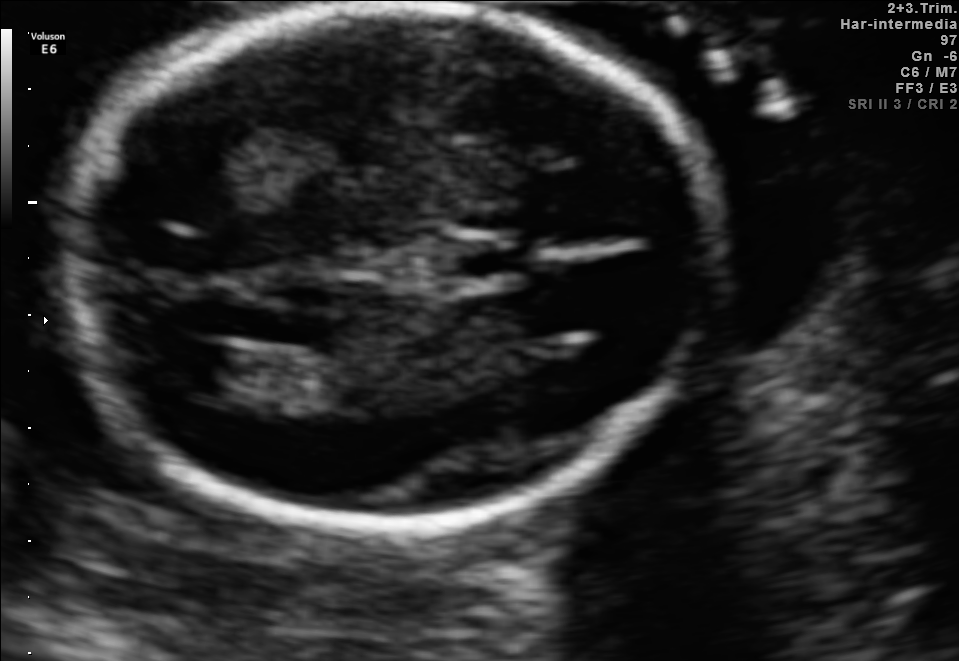
Fetal brain, trans-ventricular plane. Give [x1,y1,x2,y2] bounding boxes for each visible structure among: fetal head, CSP, LV.

Head: [59,7,718,536]
CSP: [448,243,521,275]
Lateral ventricle: [154,331,243,401]